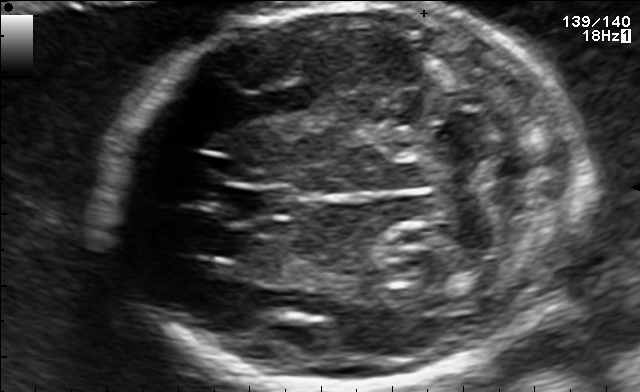
Fetal brain, trans-cerebellum plane. Give [x1,y1,x2,y2] bounding boxes for each visible structure among: fetal head, CSP, LV.

Head: [107,5,587,388]
CSP: [230,185,294,219]